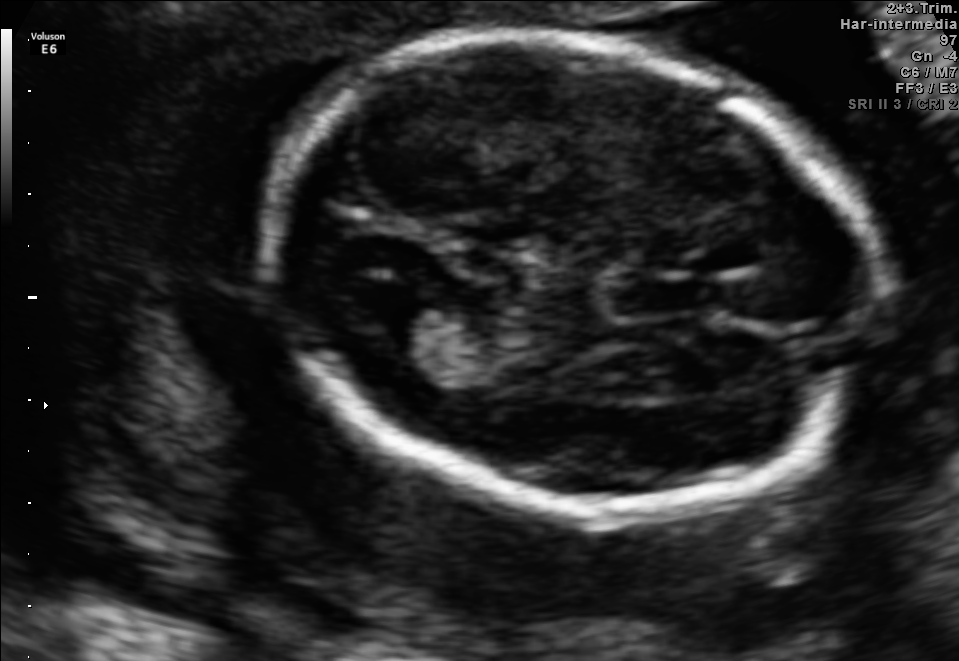
Fetal brain, trans-ventricular plane. Where is the fetal head?

Head bounding box: [251,23,888,528]